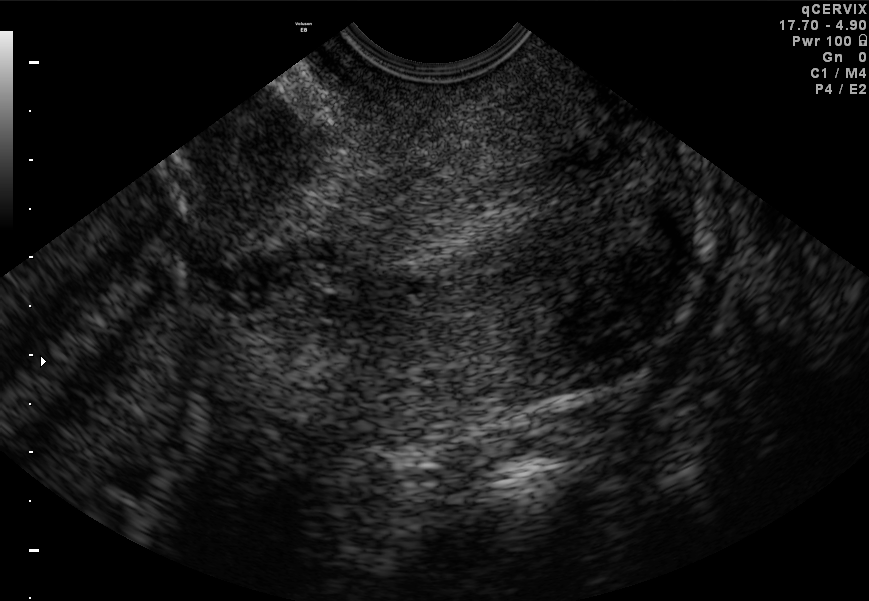
This is a 2D ultrasound frame. Does it show fetal abdomen, fetal brain, fetal femur, fetal thorax, maternal cervix, or other? If it's fetal brain and one of the three standard brain planes (trans-thalamic, trans-cerebellum, trans-ventricular), name which.

Maternal cervix